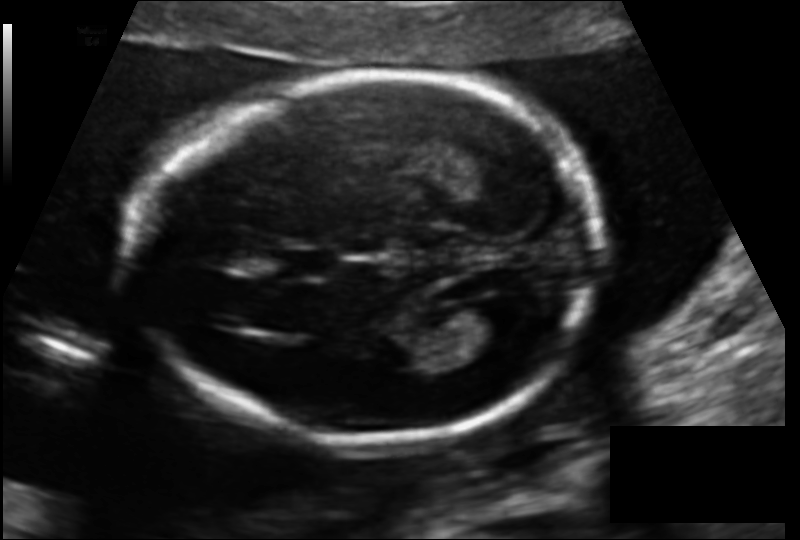
Estimate the fetal head circumference from this 2D ultrasound.

Head circumference: 171.6 mm (image width 100.2 mm).